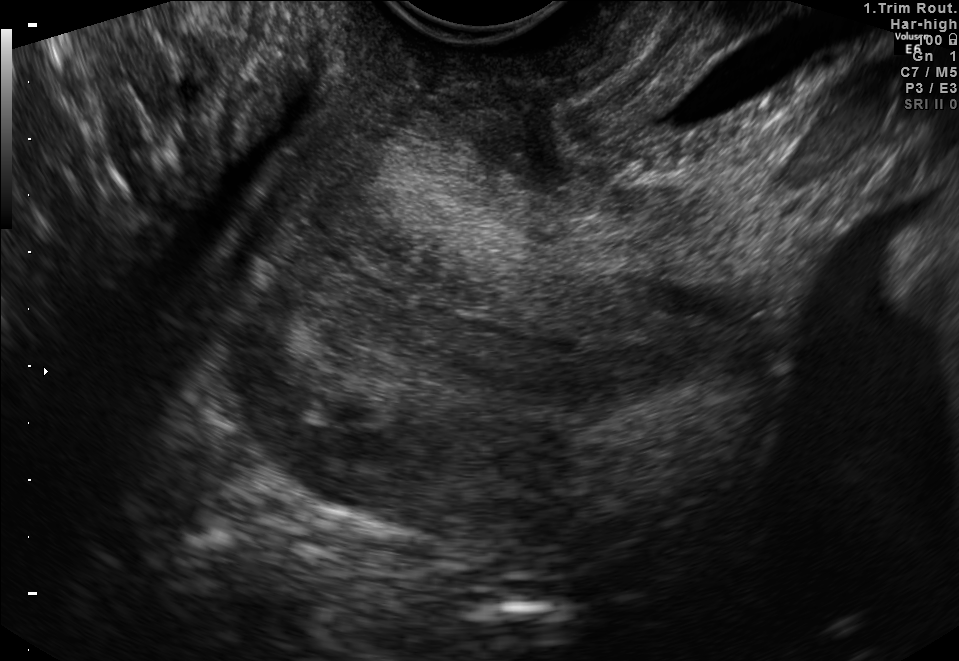
Identify the standard plane in this ultrasound image: fetal abdomen, fetal brain, fetal femur, fetal thorax, maternal cervix, or other. If it's fetal brain and one of the three standard brain planes (trans-thalamic, trans-cerebellum, trans-ventricular), name which.

Maternal cervix